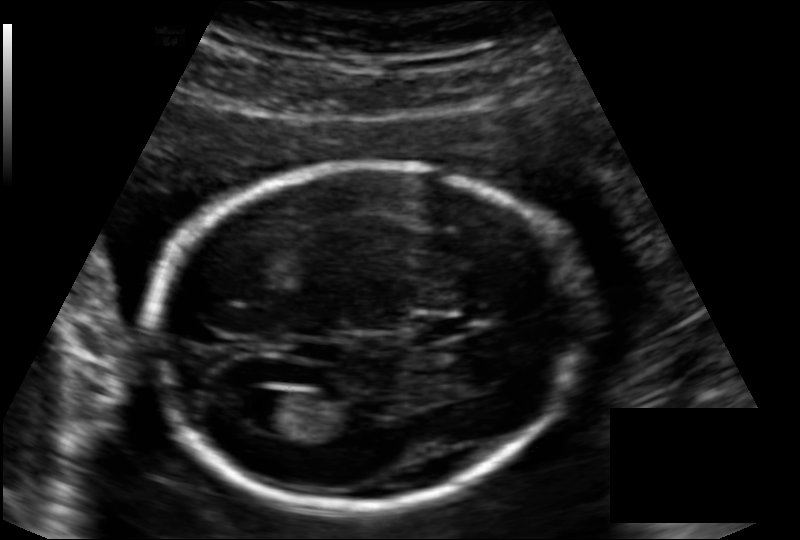
Estimate the fetal head circumference from this 2D ultrasound.

Head circumference: 173.3 mm (image width 108.5 mm).